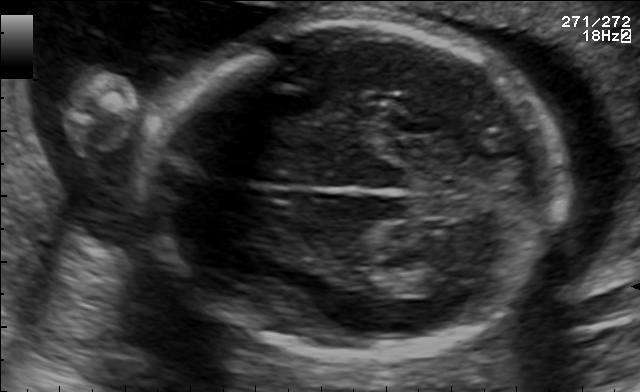
Fetal brain, trans-thalamic plane. Locate the fetal head and, if visible, the cavum septum pellucidum (CSP) and lateral ventricle (LV). Give bounding boxes as [x1,y1,x2,y2].

Head: [145,24,559,358]
Lateral ventricle: [406,263,477,300]